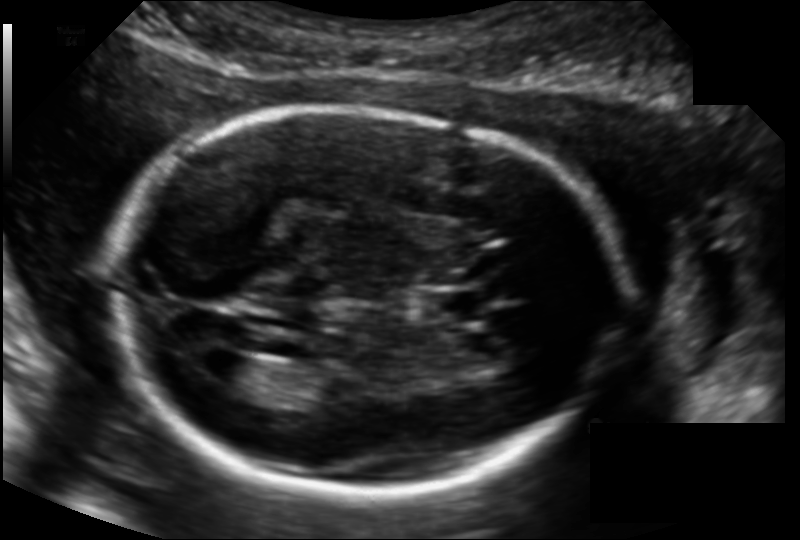
In this fetal head ultrasound, give the bounding box of the cavum septum pellucidum. Image width: 107.7 mm.

[423,291,482,321]